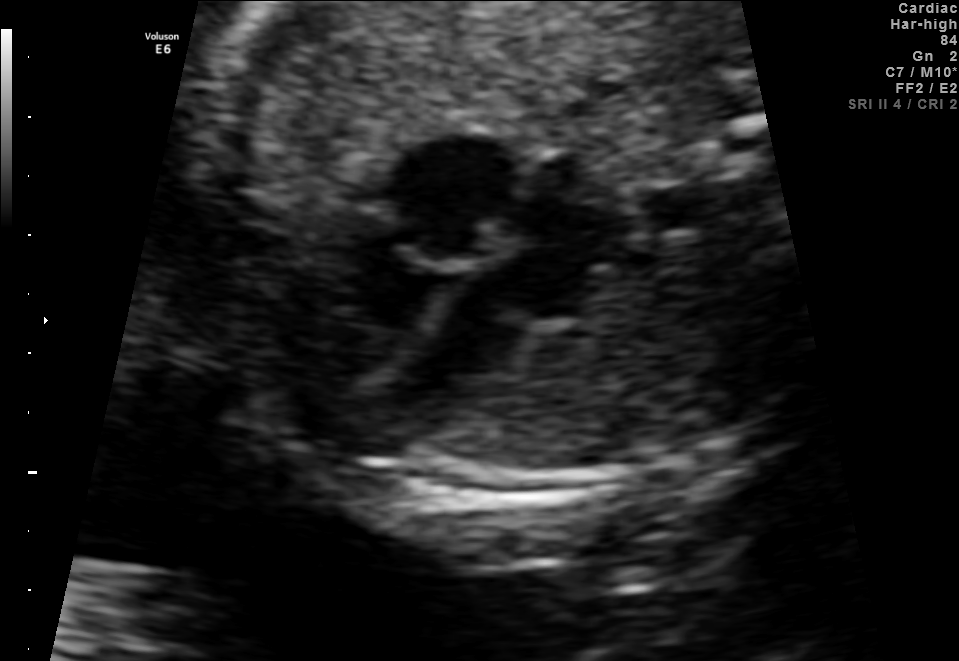
This is a 2D ultrasound frame. Does it show fetal abdomen, fetal brain, fetal femur, fetal thorax, maternal cervix, or other? If it's fetal brain and one of the three standard brain planes (trans-thalamic, trans-cerebellum, trans-ventricular), name which.

Fetal thorax